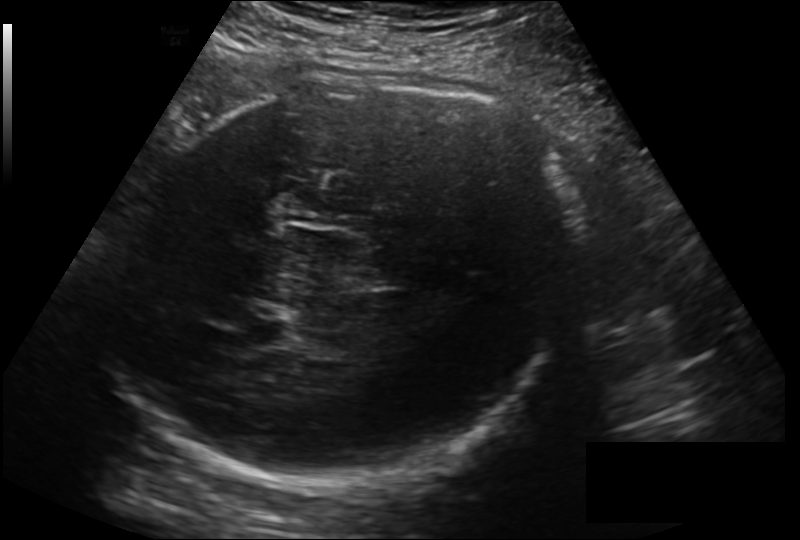
Fetal head ultrasound. Image width: 168.5 mm. Locate the fetal head and, if visible, the cavum septum pellucidum (CSP) and lateral ventricle (LV). Give bounding boxes as [x1,y1,x2,y2].

Head: [118,74,576,485]